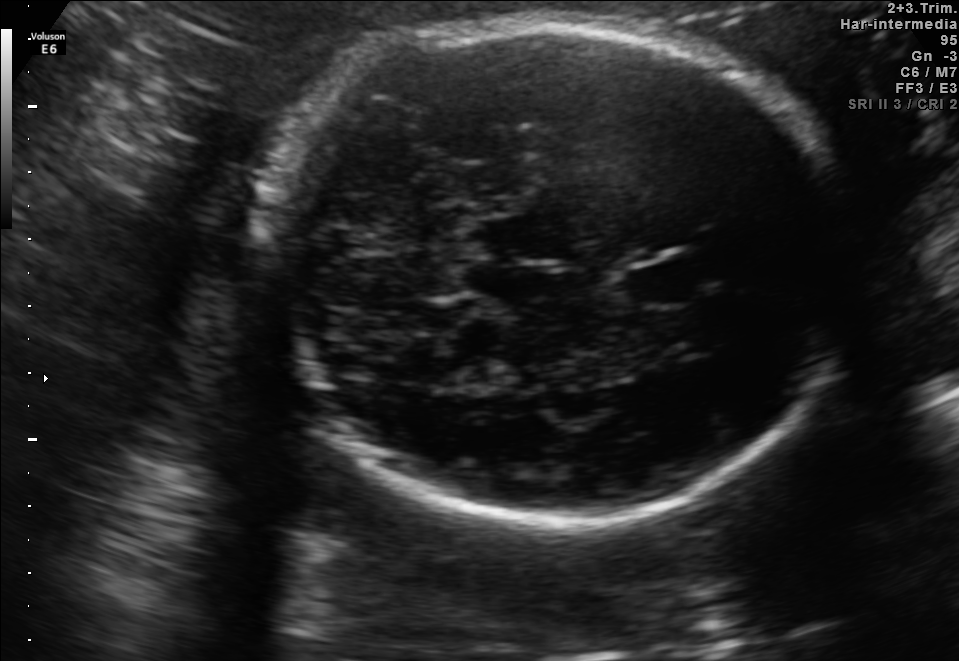
In this fetal brain, trans-cerebellum plane, give the bounding box of the cavum septum pellucidum.

[623,247,711,316]